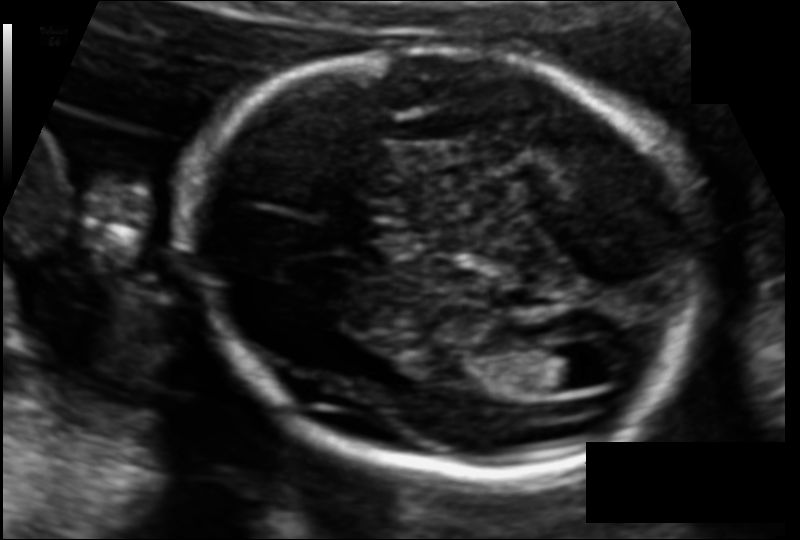
In this fetal head ultrasound, give the bounding box of the lateral ventricle. Image width: 87.7 mm.

[522,345,590,393]